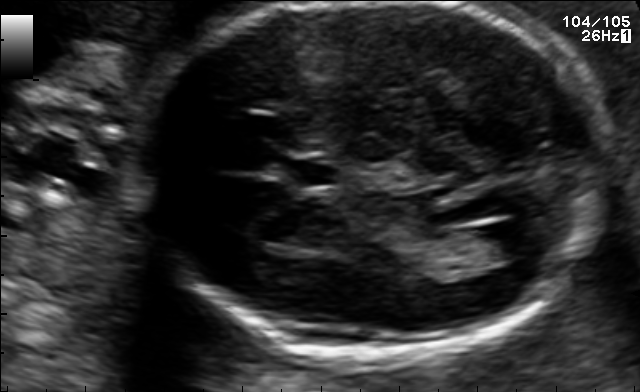
Which standard ultrasound plane is shown: fetal abdomen, fetal brain, fetal femur, fetal thorax, maternal cervix, or other? If it's fetal brain and one of the three standard brain planes (trans-thalamic, trans-cerebellum, trans-ventricular), name which.

Fetal brain (trans-ventricular plane)